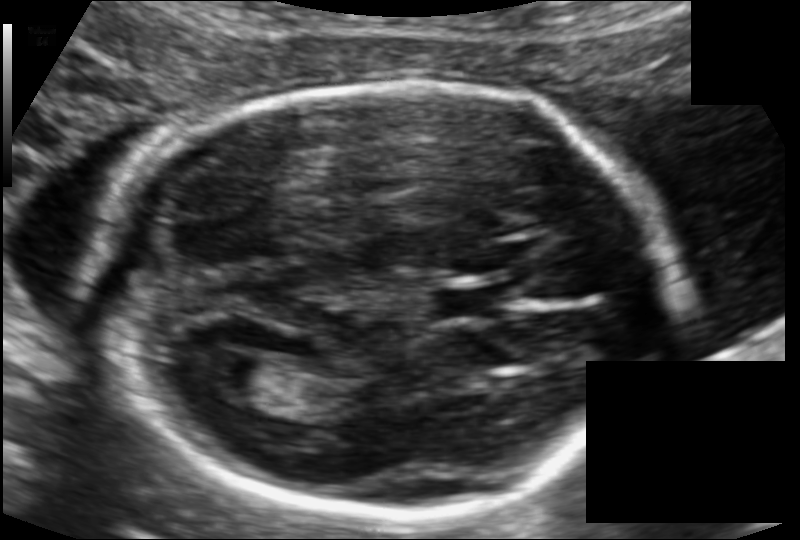
In this fetal head ultrasound, give the bounding box of the cavum septum pellucidum. Image width: 87.3 mm.

[428,280,504,325]